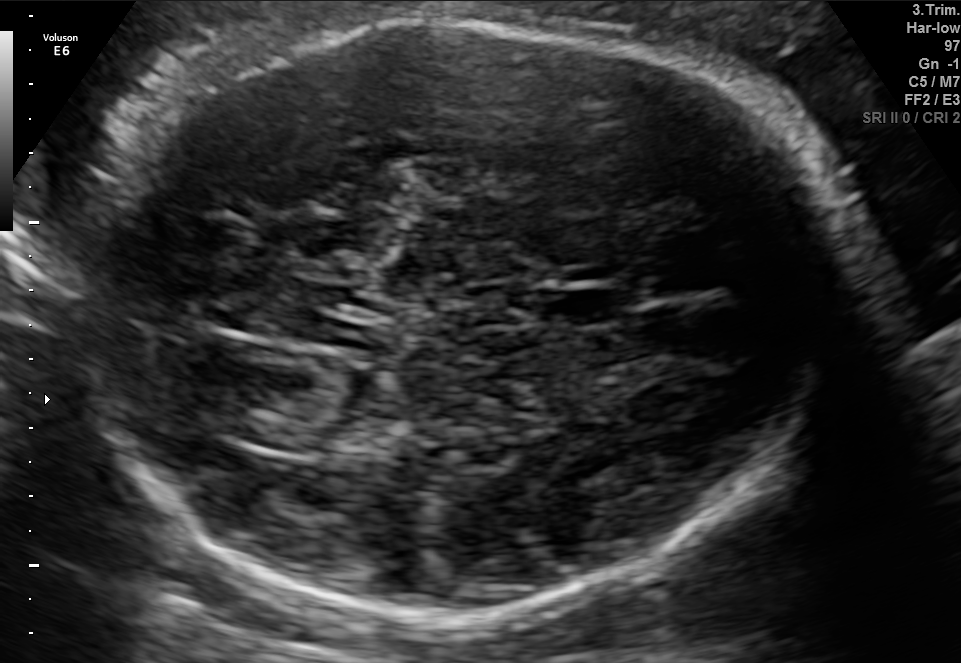
Fetal brain, trans-thalamic plane. Where is the fetal head?

Head bounding box: [82,16,835,619]